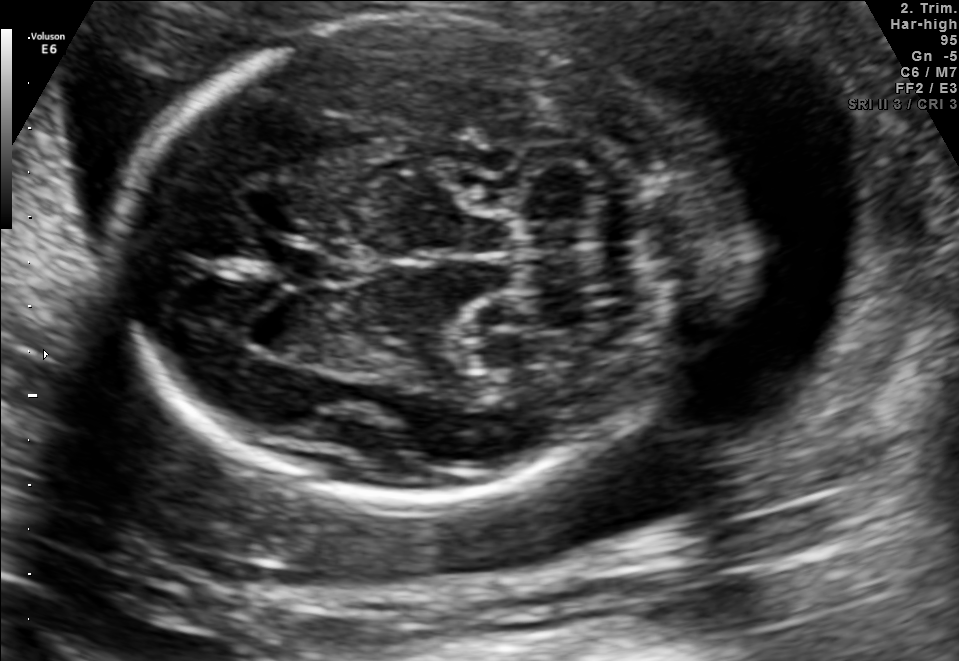
Fetal brain, trans-cerebellum plane. Locate the fetal head and, if visible, the cavum septum pellucidum (CSP) and lateral ventricle (LV). Give bounding boxes as [x1,y1,x2,y2].

Head: [124,14,719,501]
CSP: [271,243,340,290]